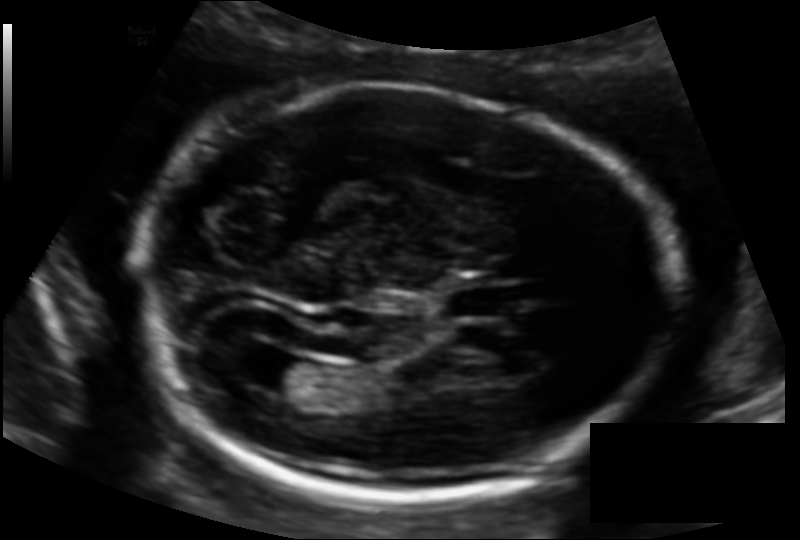
Estimate the fetal head circumference from this 2D ultrasound.

Head circumference: 197.7 mm (image width 103.6 mm).